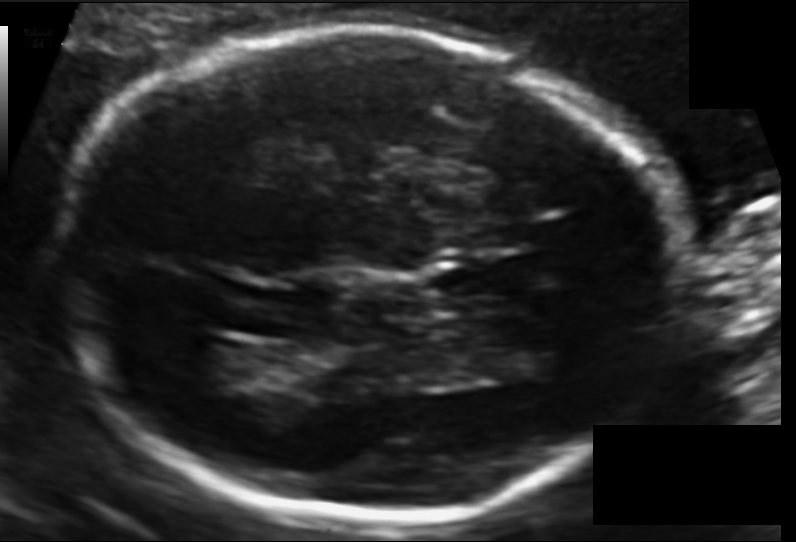
From this fetal ultrasound, estimate the head circumference (image width 95.4 mm).

Head circumference: 213.6 mm.